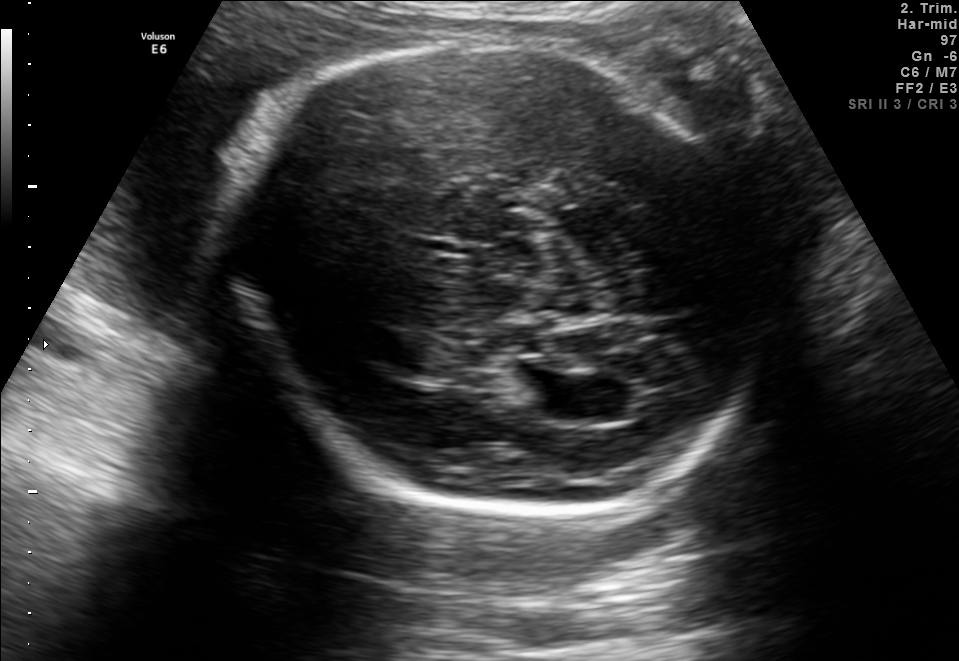
Fetal brain, trans-ventricular plane. Where is the lateral ventricle?

Lateral ventricle bounding box: [511,370,587,422]